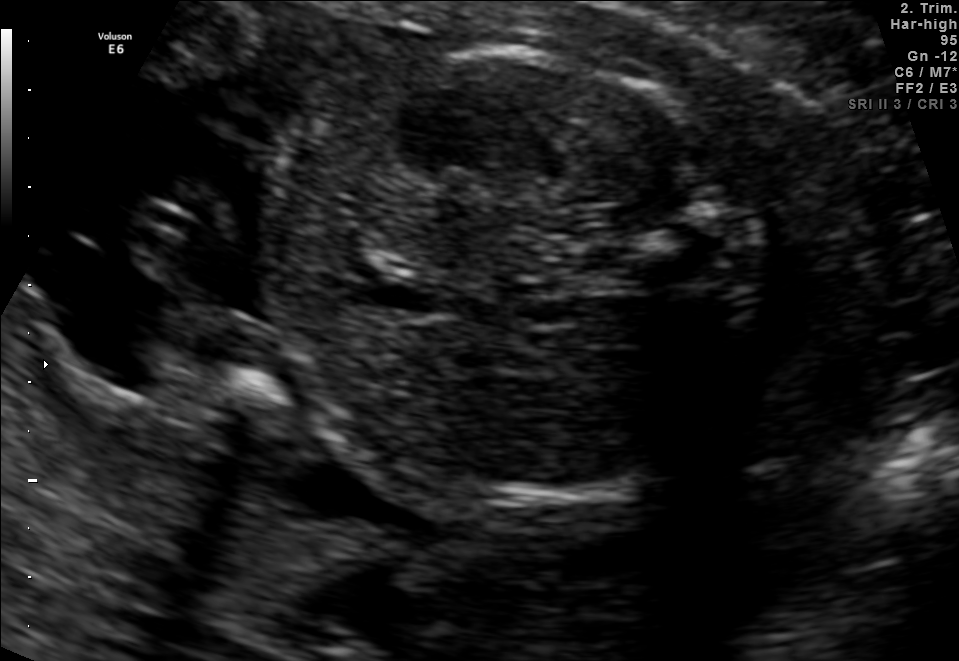
Classify this ultrasound image as one of these — fetal abdomen, fetal brain, fetal femur, fetal thorax, maternal cervix, or other. If it's fetal brain and one of the three standard brain planes (trans-thalamic, trans-cerebellum, trans-ventricular), name which.

Fetal abdomen